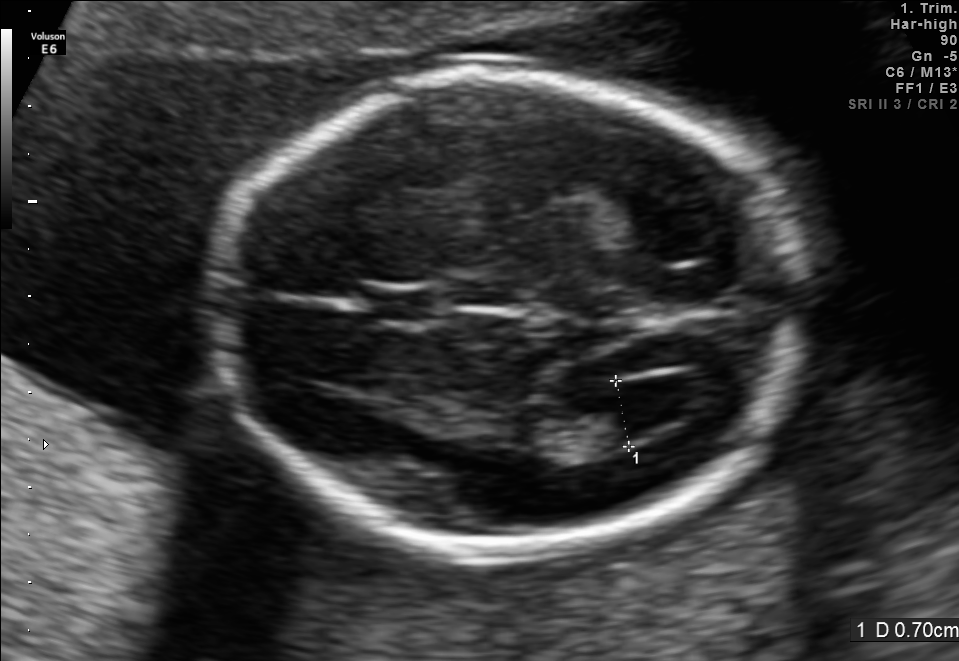
Identify the standard plane in this ultrasound image: fetal abdomen, fetal brain, fetal femur, fetal thorax, maternal cervix, or other. If it's fetal brain and one of the three standard brain planes (trans-thalamic, trans-cerebellum, trans-ventricular), name which.

Fetal brain (trans-ventricular plane)